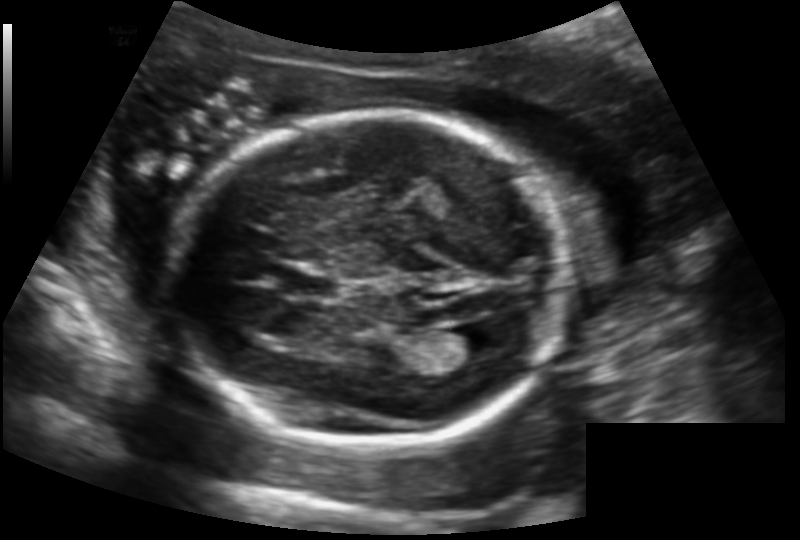
What is the fetal head circumference? Image width is 117.4 mm.

174.8 mm